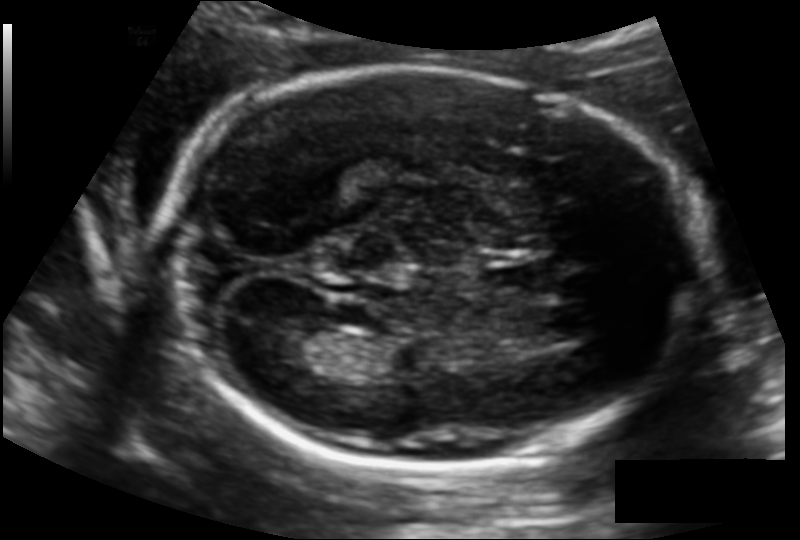
Fetal head ultrasound. Image width: 103.6 mm. Where is the cavum septum pellucidum?

CSP bounding box: [482,255,557,299]